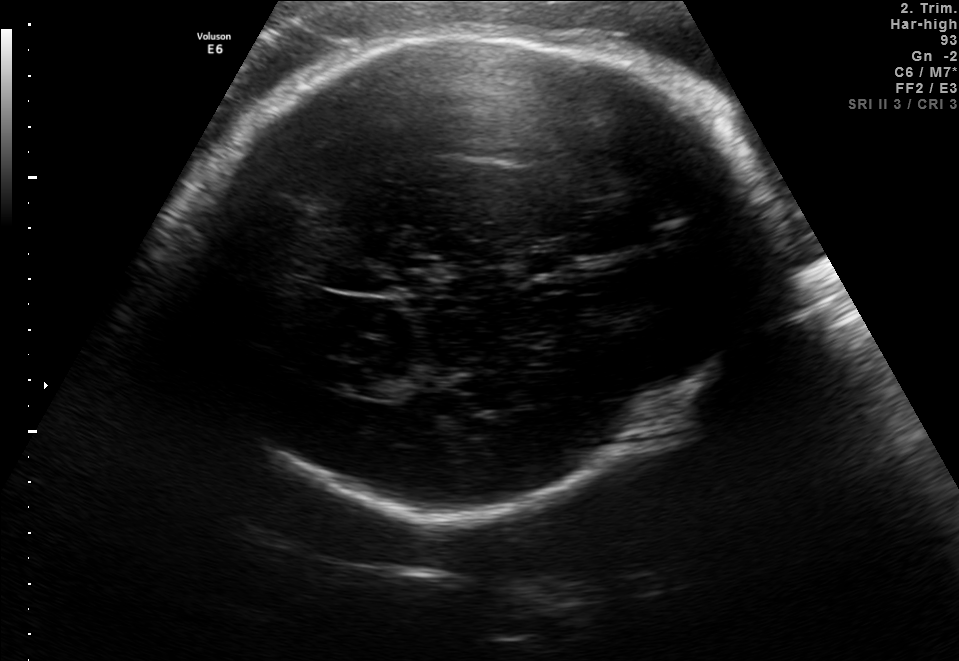
In this fetal brain, trans-thalamic plane, give the bounding box of the cavum septum pellucidum.

[523,251,573,275]